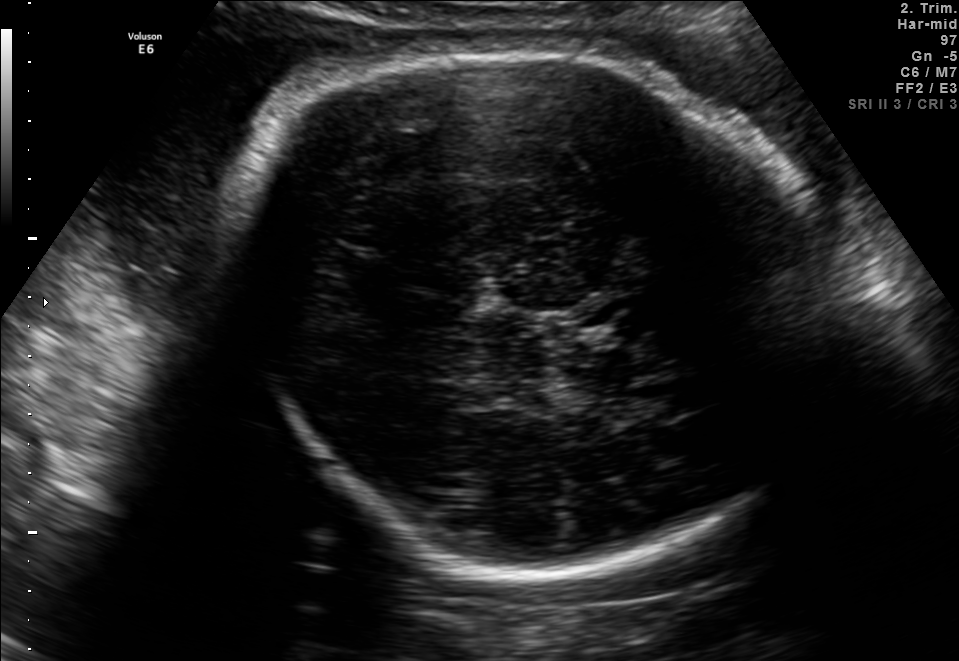
In this fetal brain, trans-thalamic plane, give bounding boxes for the head outline, cavum septum pellucidum (CSP), and lateral ventricle (LV), where visible.

Head: [236,39,821,578]